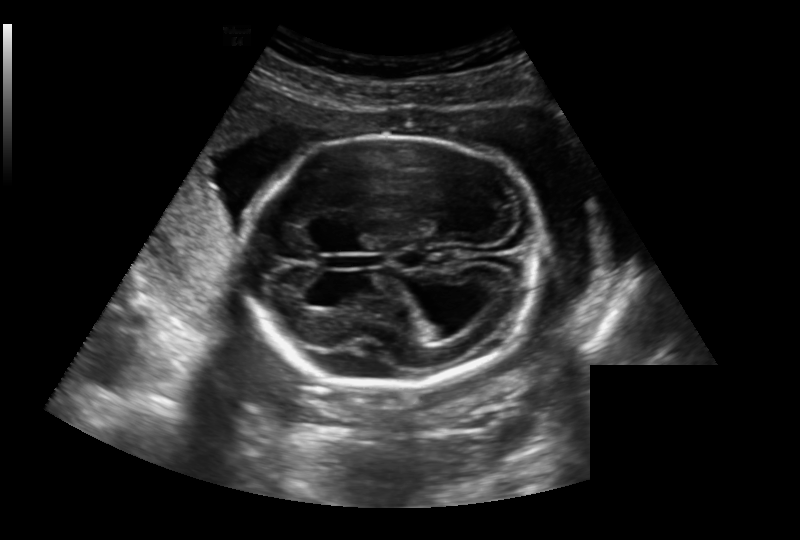
Fetal head ultrasound. Image width: 188.6 mm. Give [x1,y1,x2,y2] bounding boxes for each visible structure among: fetal head, CSP, LV.

Head: [242,136,541,385]